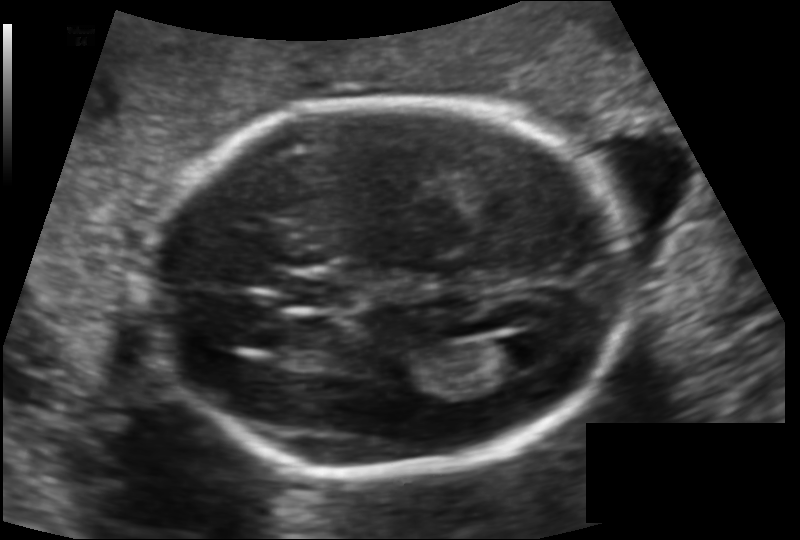
Estimate the fetal head circumference from this 2D ultrasound. Image width: 100.1 mm.

Head circumference: 173.2 mm.